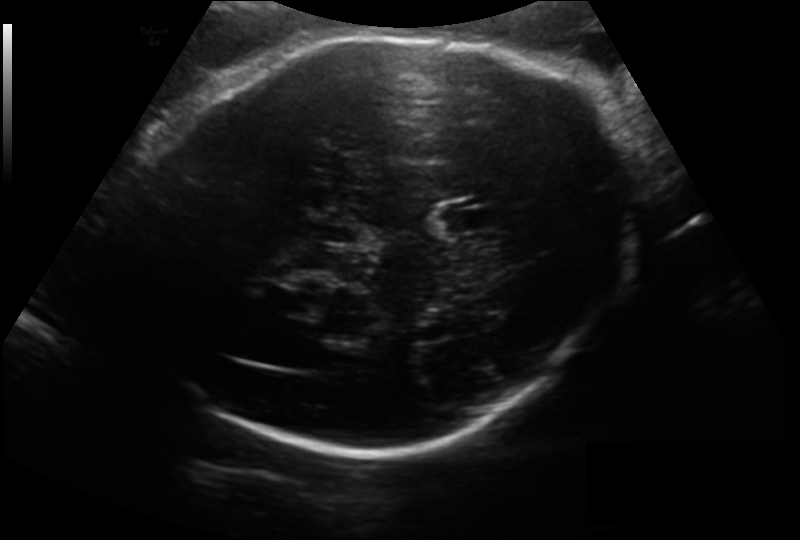
What is the fetal head circumference? Image width is 160.1 mm.

294.9 mm